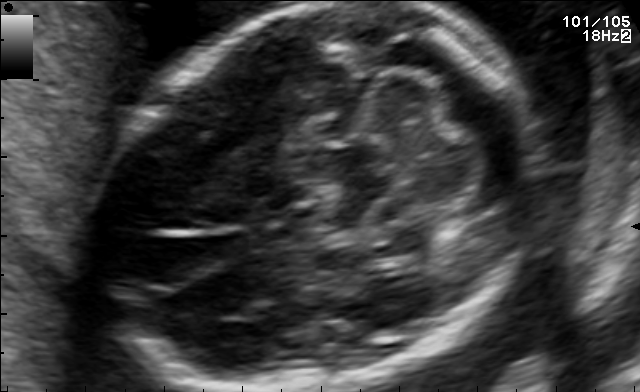
Fetal brain, trans-cerebellum plane. Locate the fetal head and, if visible, the cavum septum pellucidum (CSP) and lateral ventricle (LV). Give bounding boxes as [x1,y1,x2,y2].

Head: [119,4,521,391]